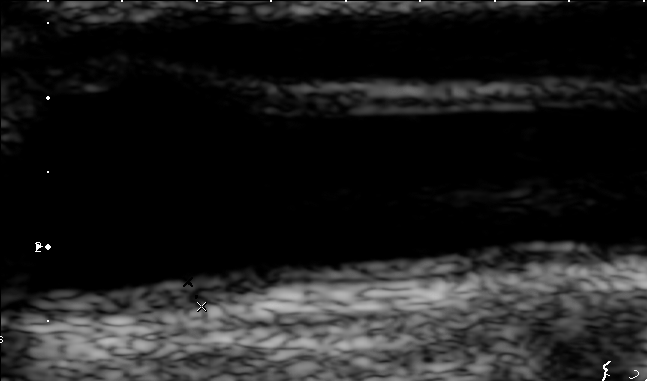
Which standard ultrasound plane is shown: fetal abdomen, fetal brain, fetal femur, fetal thorax, maternal cervix, or other? If it's fetal brain and one of the three standard brain planes (trans-thalamic, trans-cerebellum, trans-ventricular), name which.

Other